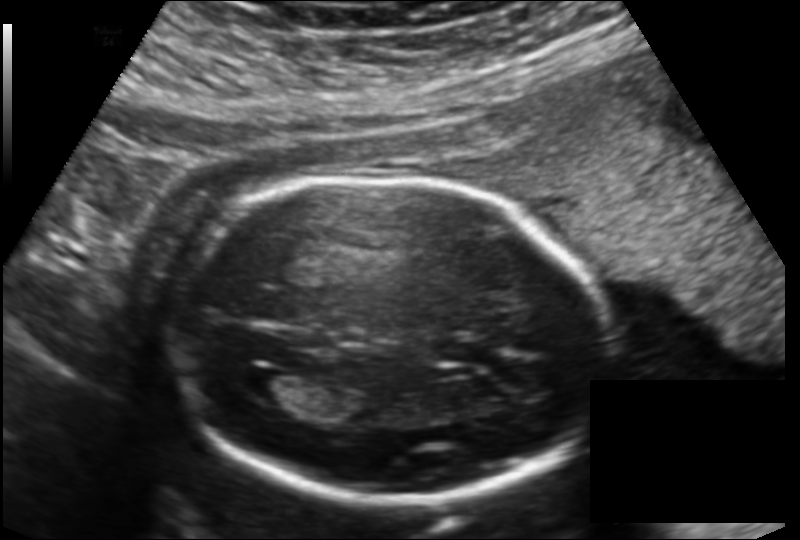
In this fetal head ultrasound, give the bounding box of the cavum septum pellucidum. Image width: 120.4 mm.

[435,337,488,366]